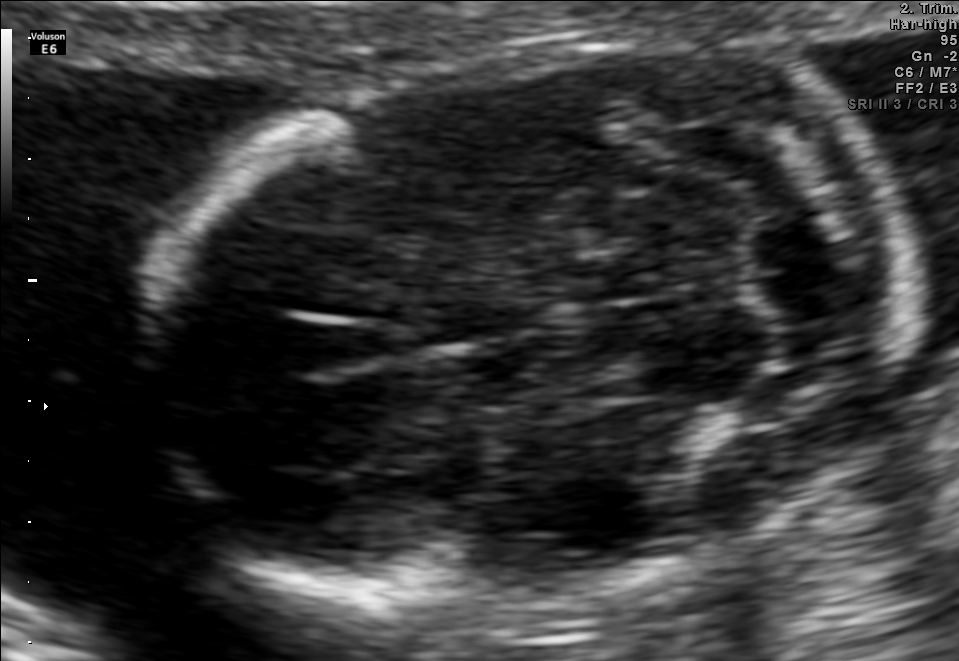
Fetal brain, trans-cerebellum plane. Locate the fetal head.

Head: [147,37,908,608]